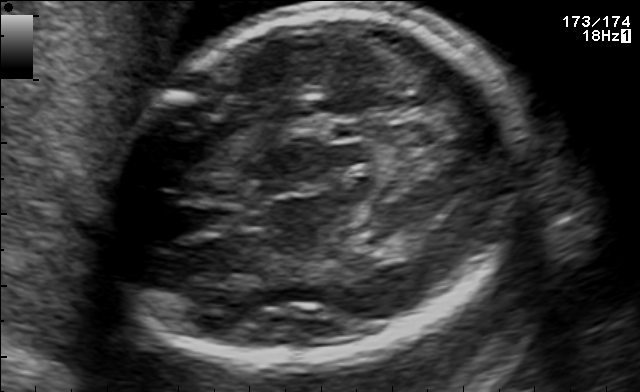
Identify the standard plane in this ultrasound image: fetal abdomen, fetal brain, fetal femur, fetal thorax, maternal cervix, or other. If it's fetal brain and one of the three standard brain planes (trans-thalamic, trans-cerebellum, trans-ventricular), name which.

Fetal brain (trans-thalamic plane)